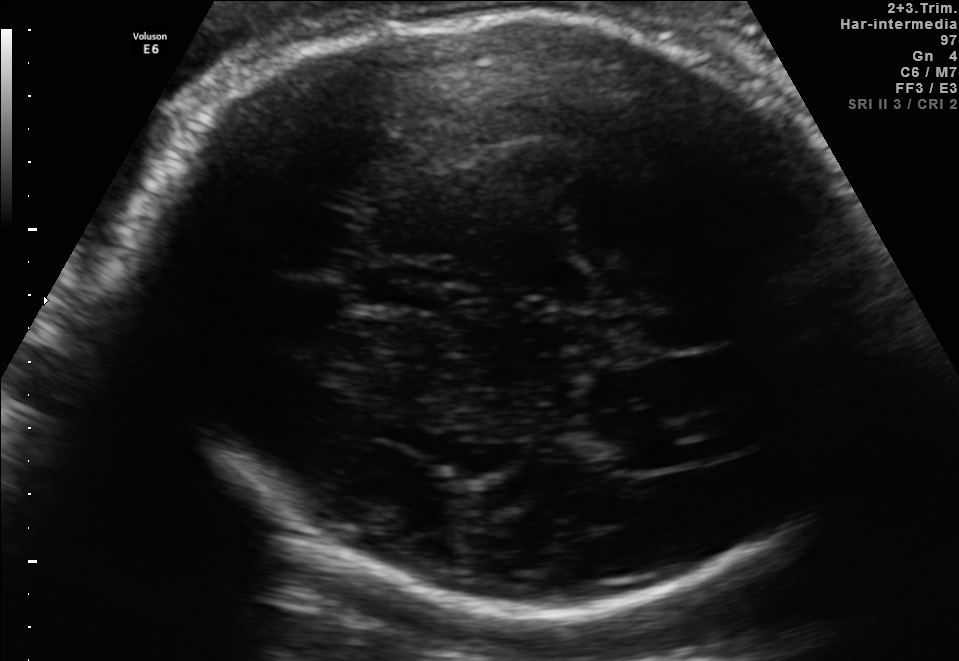
Fetal brain, trans-thalamic plane. Where is the cavum septum pellucidum?

CSP bounding box: [352,264,443,308]